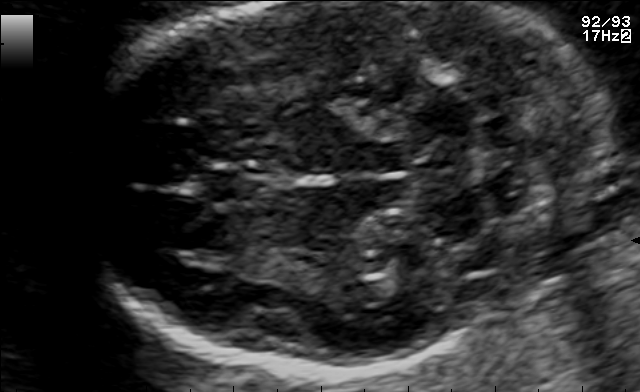
Fetal brain, trans-cerebellum plane. Locate the fetal head.

Head: [89,2,613,372]